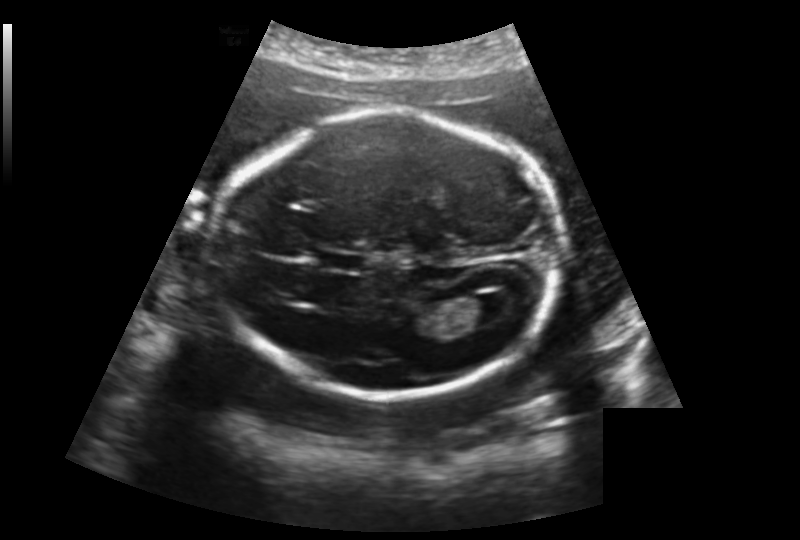
What is the fetal head circumference? Image width is 150.3 mm.

194.6 mm